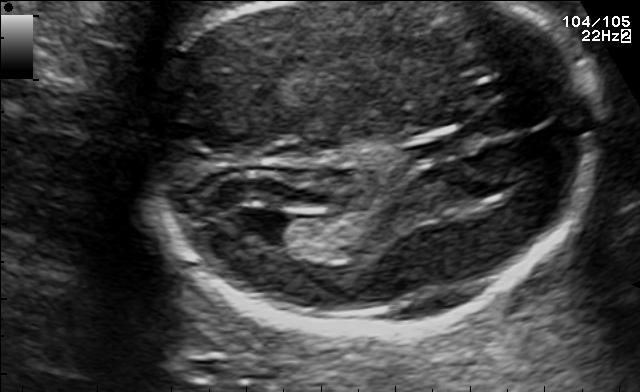
Fetal brain, trans-ventricular plane. Where is the cavum septum pellucidum?

CSP bounding box: [398,116,487,173]